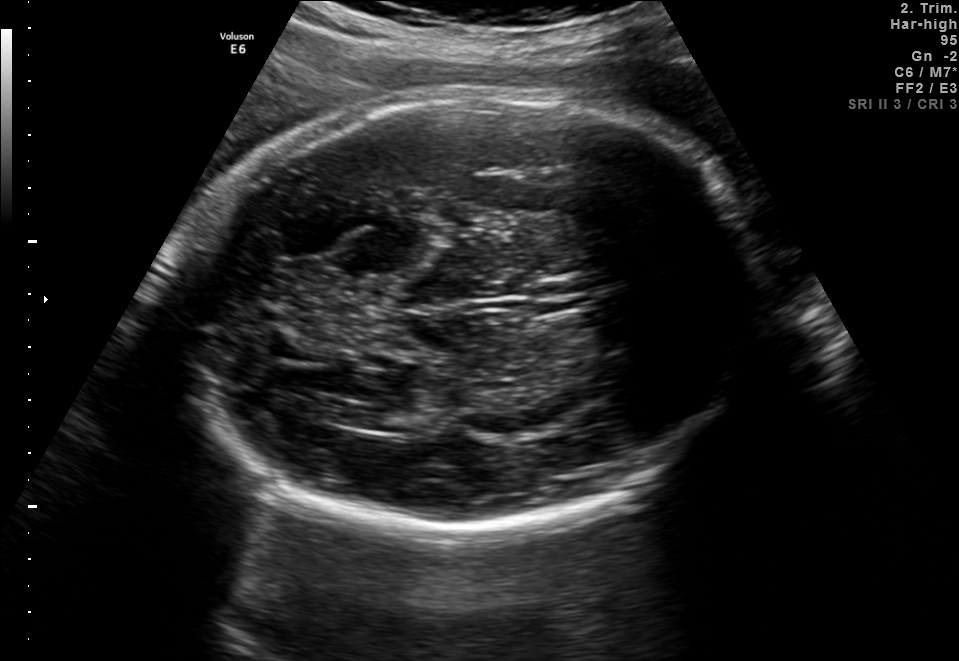
Fetal brain, trans-ventricular plane. Where is the fetal head?

Head bounding box: [172,85,775,536]